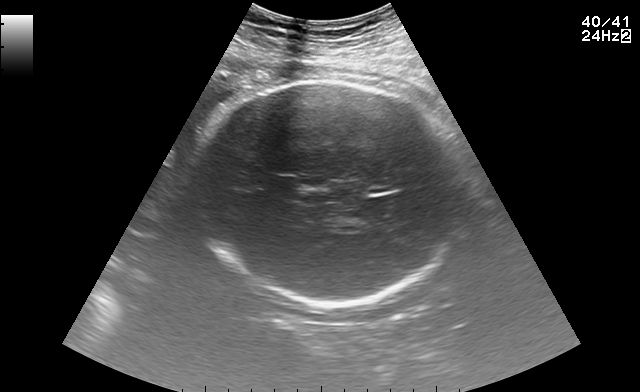
Fetal brain, trans-thalamic plane. Where is the fetal head?

Head bounding box: [194,81,460,309]